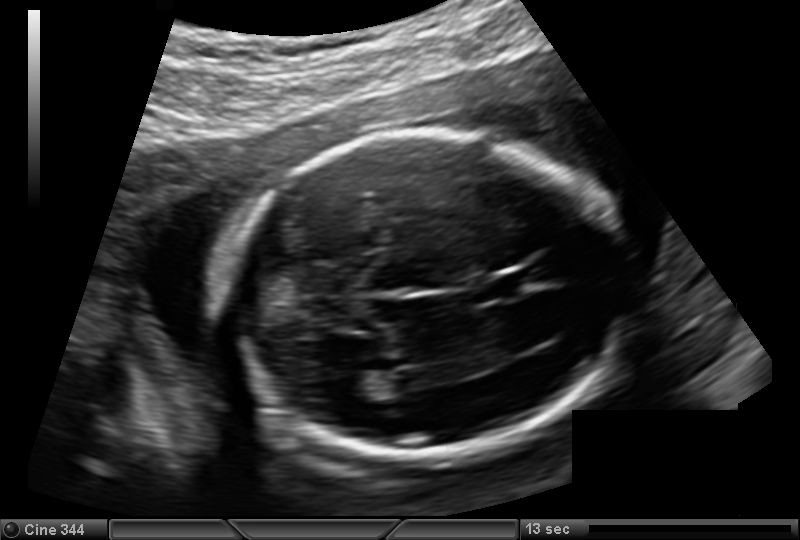
Fetal head ultrasound. Image width: 115.3 mm. Give [x1,y1,x2,y2] bounding boxes for each visible structure among: fetal head, CSP, LV.

Head: [219,127,632,462]
CSP: [477,266,534,306]
Lateral ventricle: [332,372,376,406]